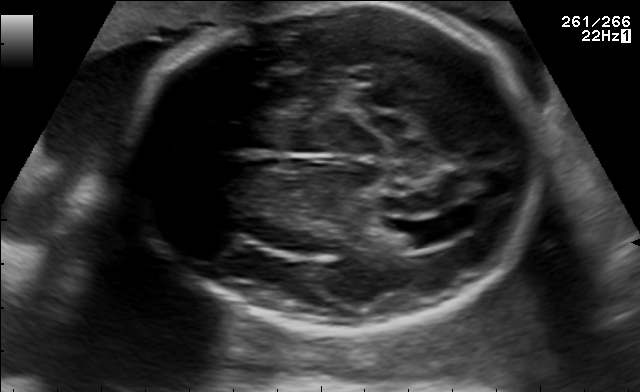
In this fetal brain, trans-ventricular plane, give bounding boxes for the head outline, cavum septum pellucidum (CSP), and lateral ventricle (LV), where visible.

Head: [125,4,552,332]
Lateral ventricle: [392,211,465,256]